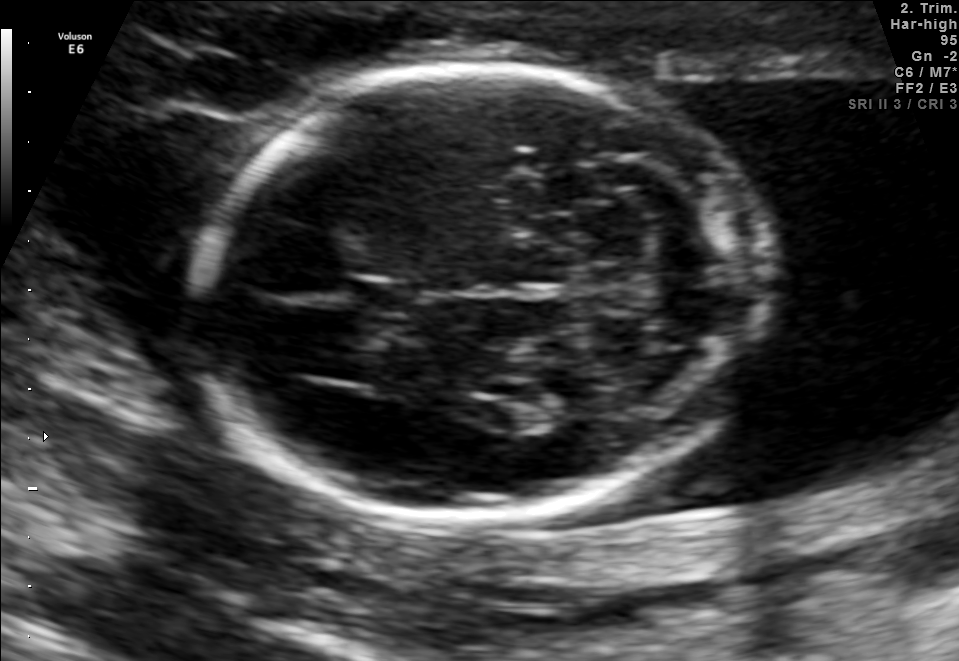
Fetal brain, trans-cerebellum plane. Locate the fetal head.

Head: [197,67,772,514]